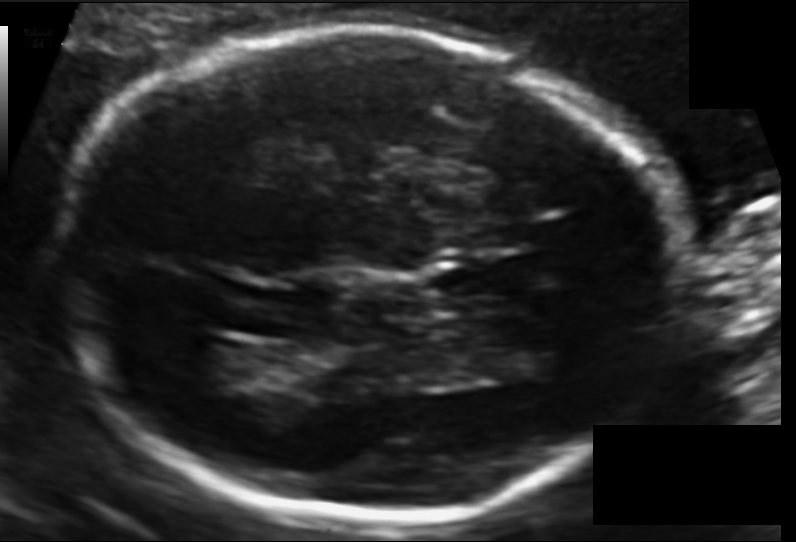
Fetal head ultrasound. Image width: 95.4 mm. Locate the fetal head and, if visible, the cavum septum pellucidum (CSP) and lateral ventricle (LV). Give bounding boxes as [x1,y1,x2,y2].

Head: [52,27,684,517]
CSP: [437,265,519,299]
Lateral ventricle: [164,330,251,388]